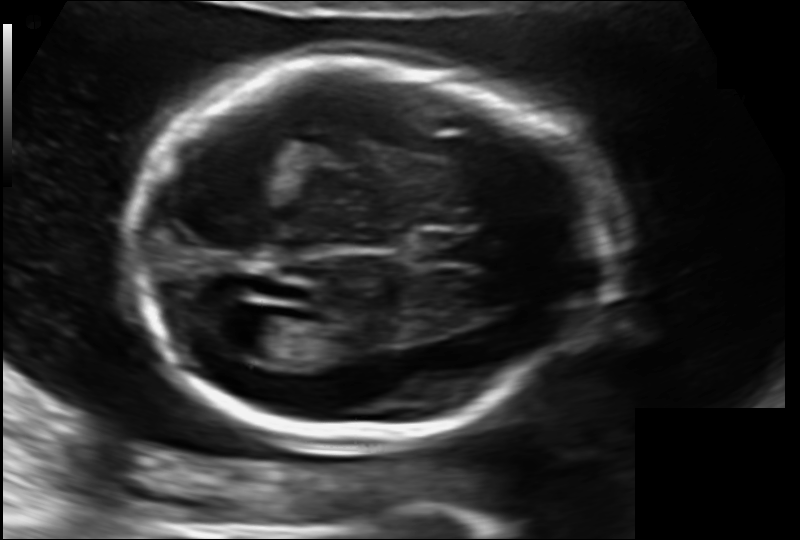
Fetal head ultrasound. Image width: 103.9 mm. Where is the lateral ventricle?

Lateral ventricle bounding box: [230,310,310,366]